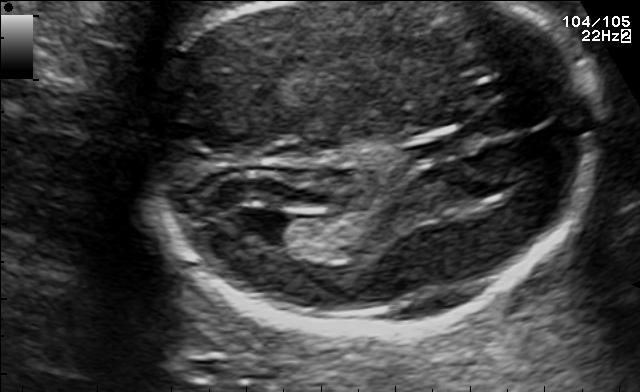
Which standard ultrasound plane is shown: fetal abdomen, fetal brain, fetal femur, fetal thorax, maternal cervix, or other? If it's fetal brain and one of the three standard brain planes (trans-thalamic, trans-cerebellum, trans-ventricular), name which.

Fetal brain (trans-ventricular plane)